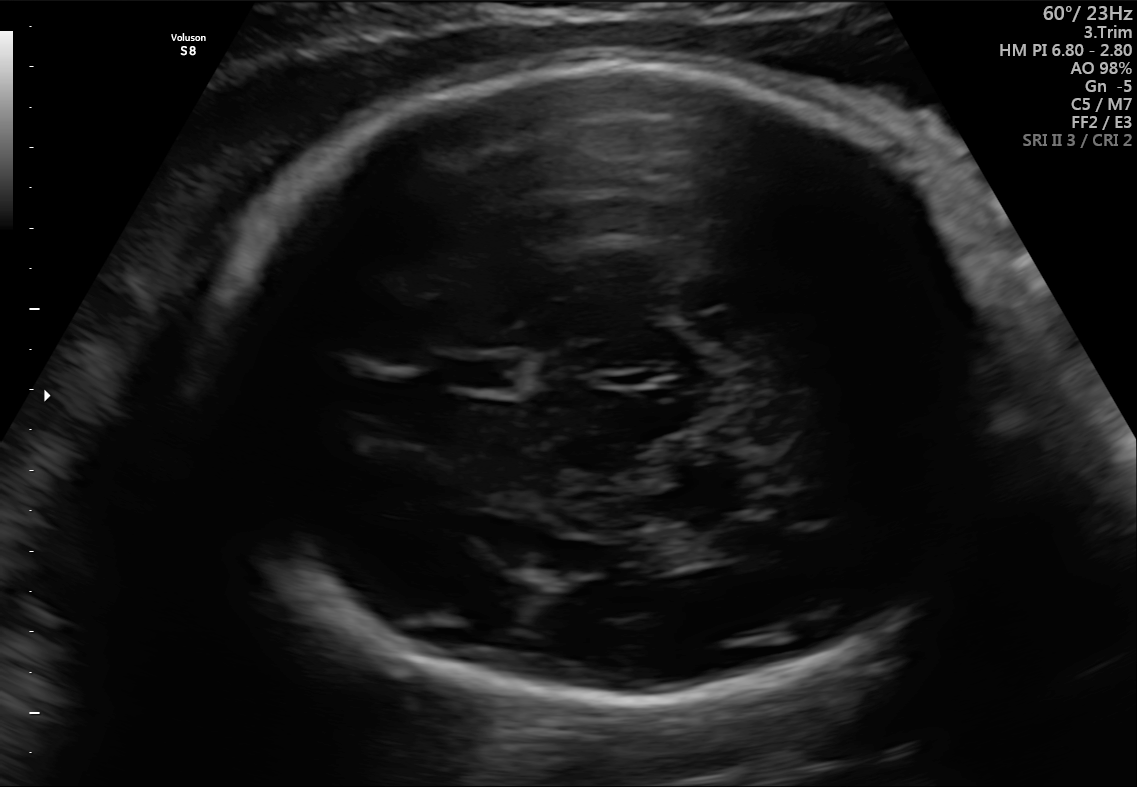
In this fetal brain, trans-thalamic plane, give the bounding box of the lateral ventricle.

[671,506,777,571]